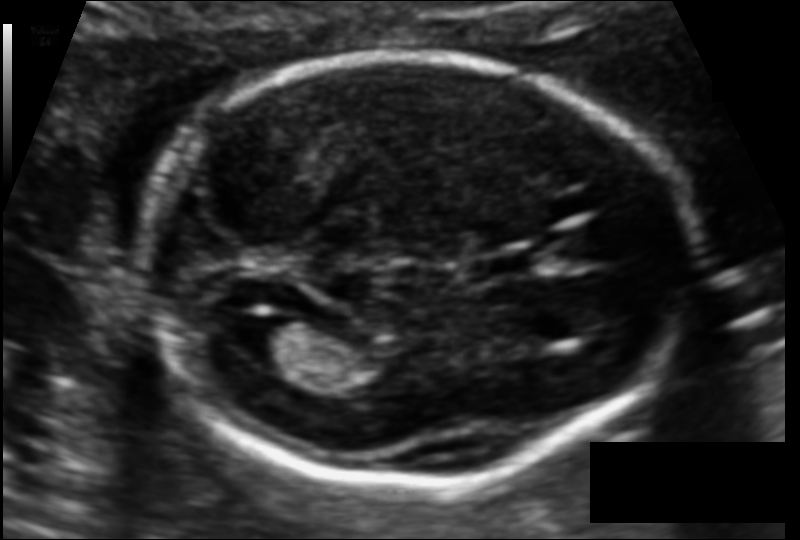
Fetal head ultrasound. Image width: 85.1 mm. Locate the fetal head.

Head: [139,56,696,482]